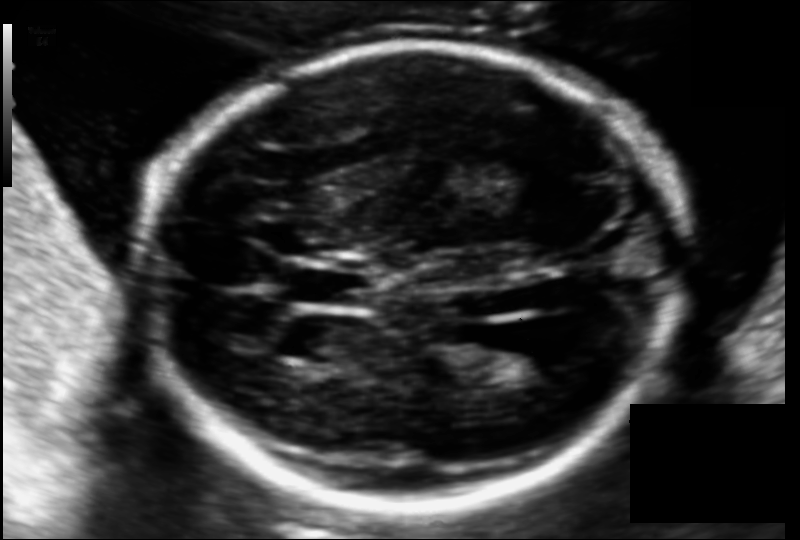
Fetal head ultrasound. Image width: 94.4 mm. Locate the lateral ventricle.

Lateral ventricle: [470,330,560,388]